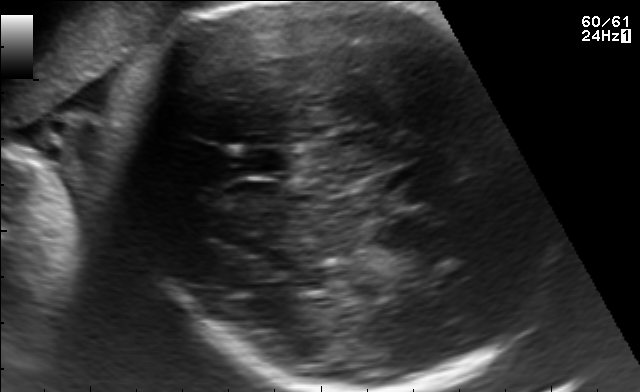
Fetal brain, trans-thalamic plane. Locate the fetal head.

Head: [137,3,525,389]